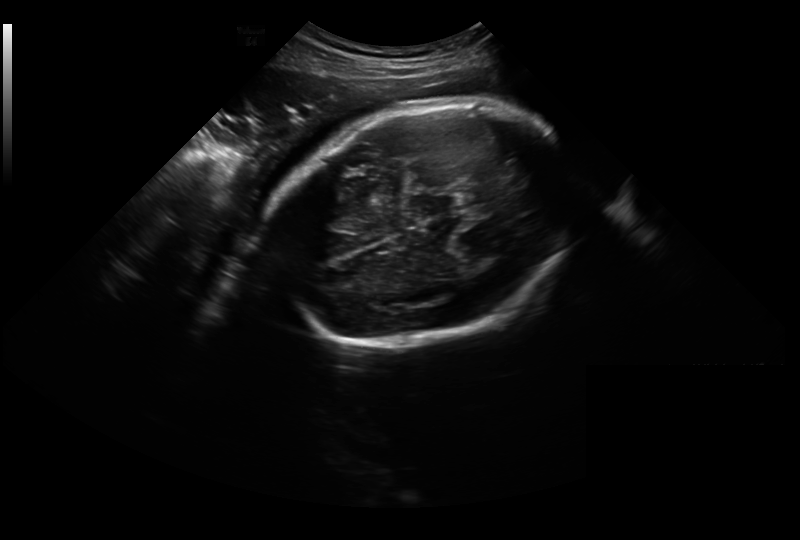
Fetal head ultrasound. Image width: 261.1 mm. Locate the fetal head.

Head: [269,102,573,346]